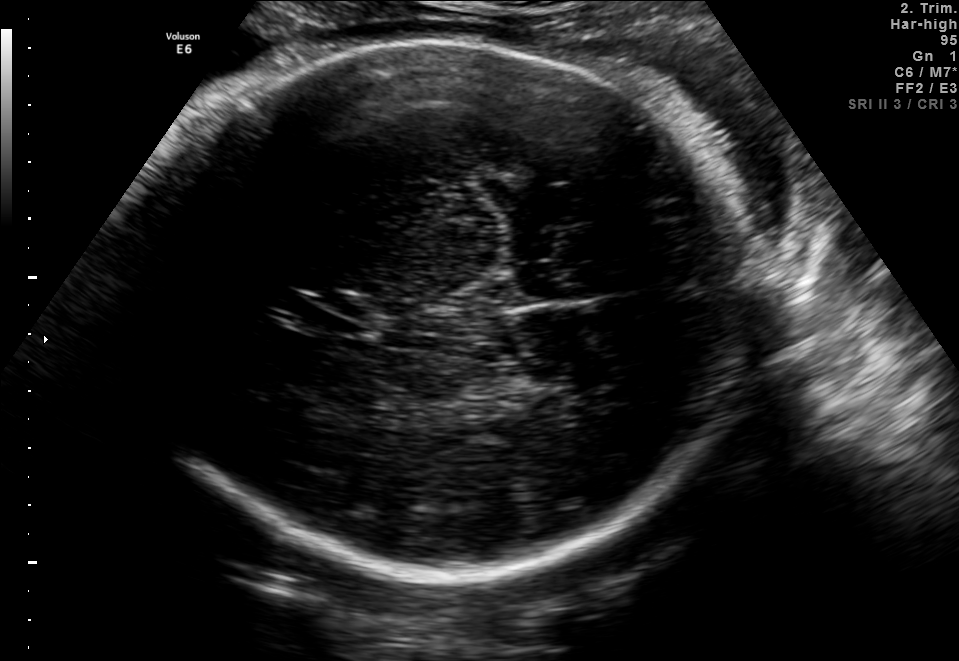
Fetal brain, trans-thalamic plane. Give [x1,y1,x2,y2] bounding boxes for each visible structure among: fetal head, CSP, LV.

Head: [124,43,749,576]